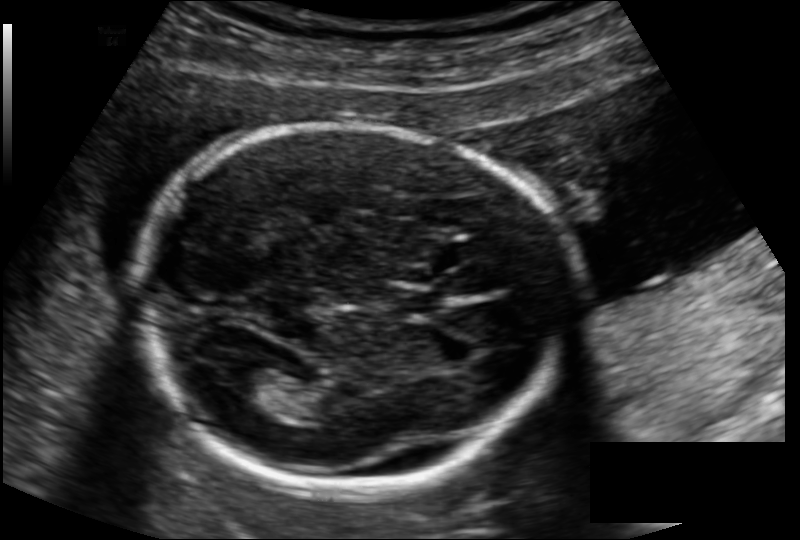
Fetal head ultrasound. Image width: 107.6 mm. Where is the cavum septum pellucidum?

CSP bounding box: [385,284,441,316]